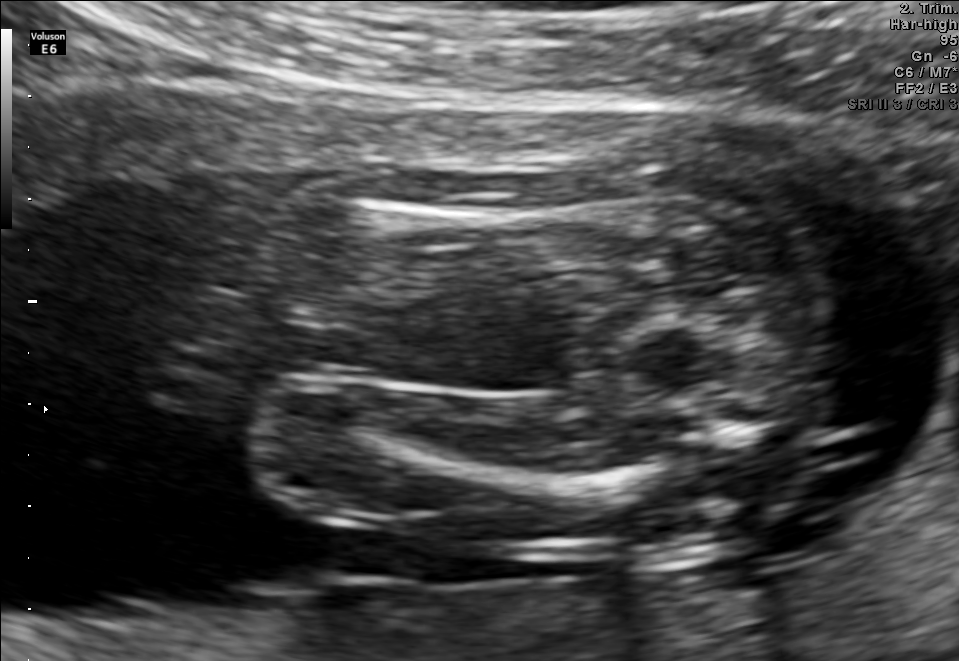
Which standard ultrasound plane is shown: fetal abdomen, fetal brain, fetal femur, fetal thorax, maternal cervix, or other? If it's fetal brain and one of the three standard brain planes (trans-thalamic, trans-cerebellum, trans-ventricular), name which.

Fetal femur